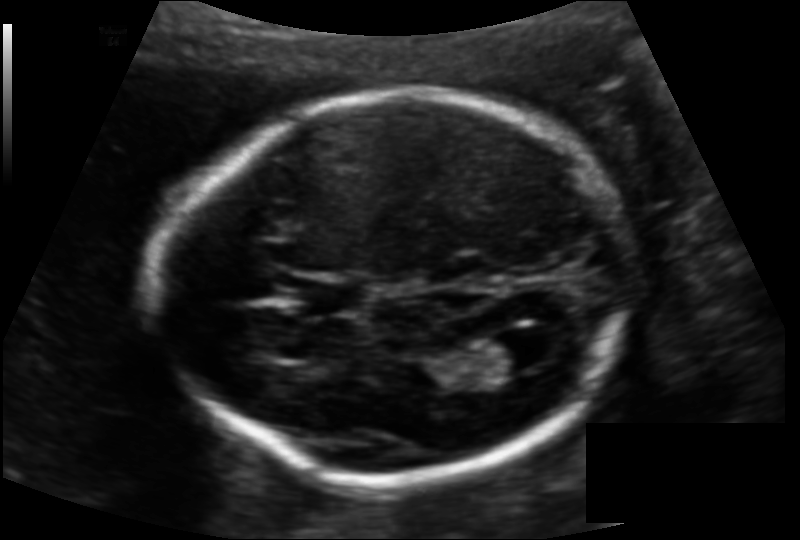
Estimate the fetal head circumference from this 2D ultrasound. Image width: 102.7 mm.

Head circumference: 177.1 mm.